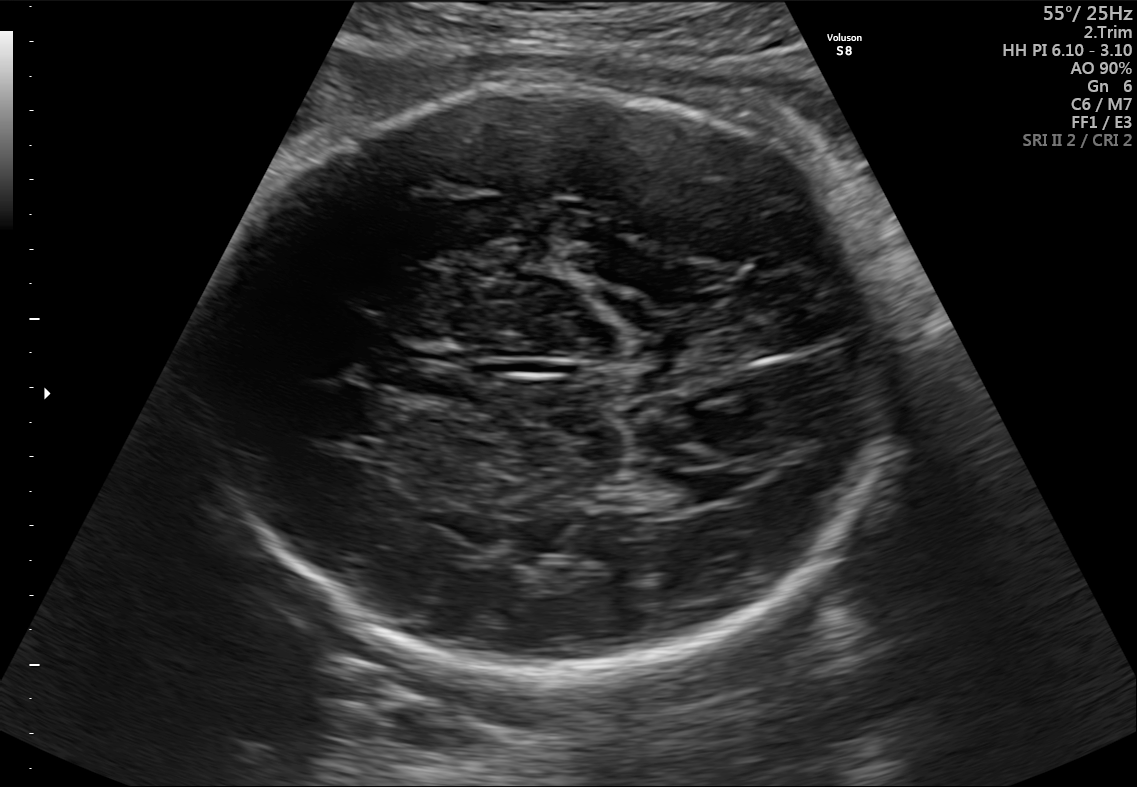
Fetal brain, trans-thalamic plane. Give [x1,y1,x2,y2] bounding boxes for each visible structure among: fetal head, CSP, LV.

Head: [189,85,892,686]
CSP: [394,362,481,405]
Lateral ventricle: [663,464,741,511]